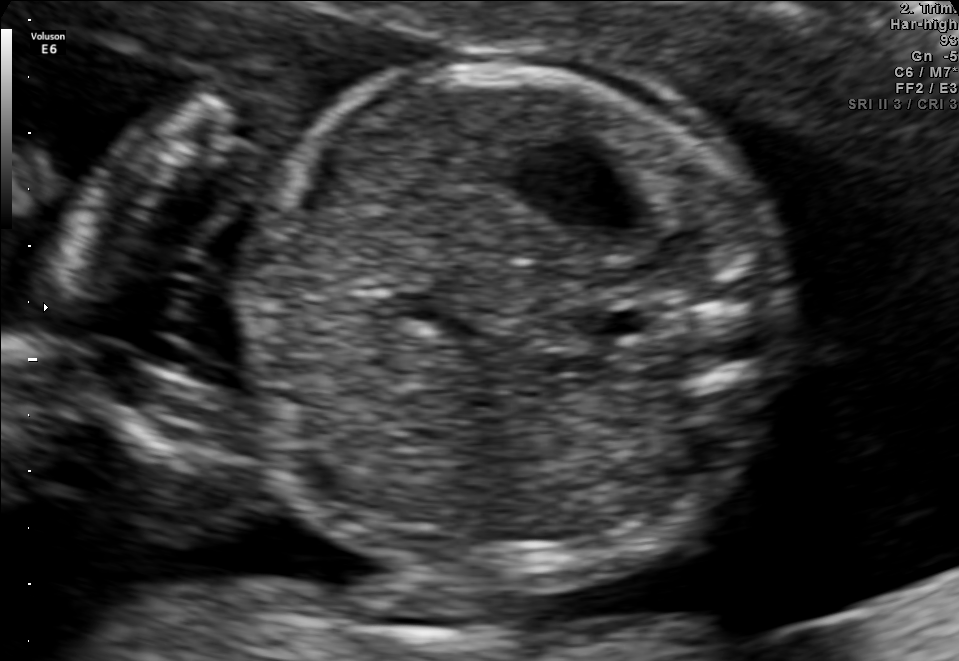
This is a 2D ultrasound frame. Does it show fetal abdomen, fetal brain, fetal femur, fetal thorax, maternal cervix, or other? If it's fetal brain and one of the three standard brain planes (trans-thalamic, trans-cerebellum, trans-ventricular), name which.

Fetal abdomen